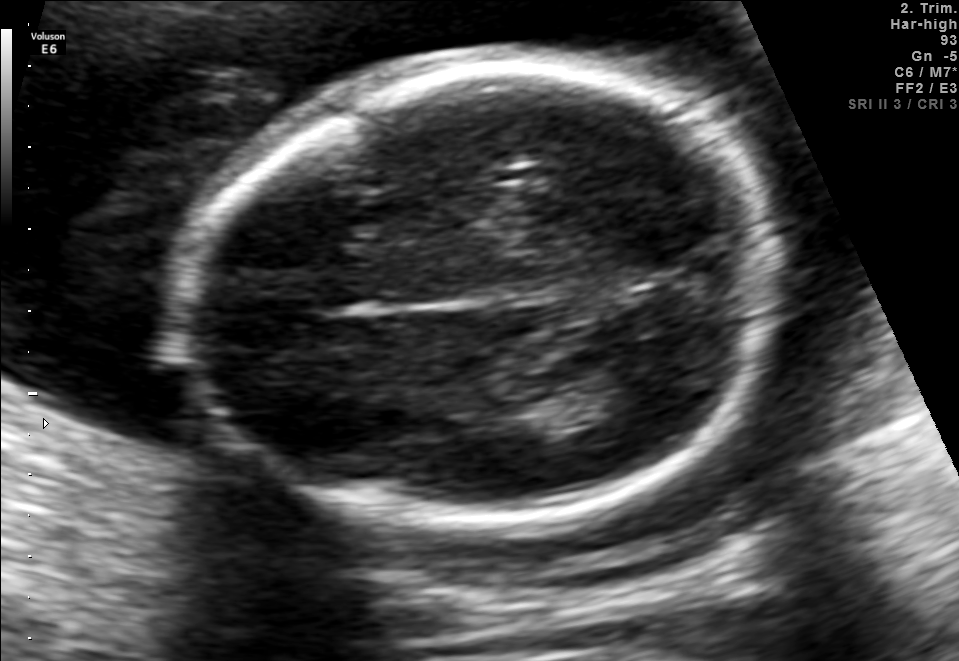
Fetal brain, trans-thalamic plane. Locate the lateral ventricle.

Lateral ventricle: [565,359,661,427]